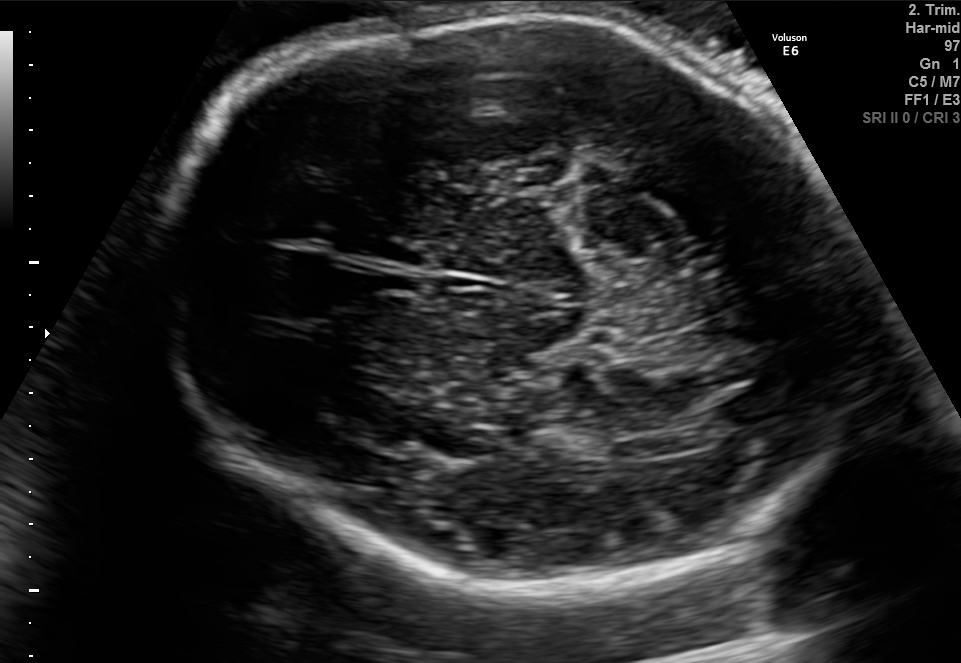
In this fetal brain, trans-thalamic plane, give bounding boxes for the head outline, cavum septum pellucidum (CSP), and lateral ventricle (LV), where visible.

Head: [146,13,861,584]